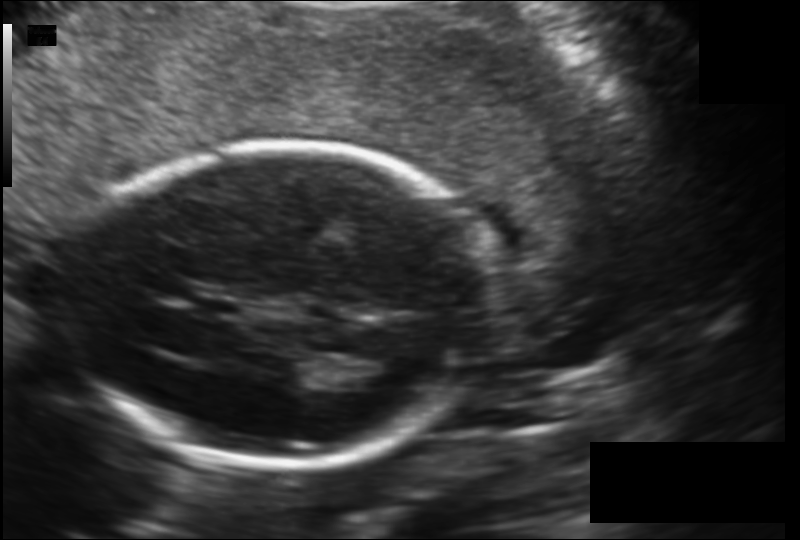
Measure the fetal head circumference shown in this ultrasound image. Image width: 117.3 mm.

Head circumference: 174.8 mm.